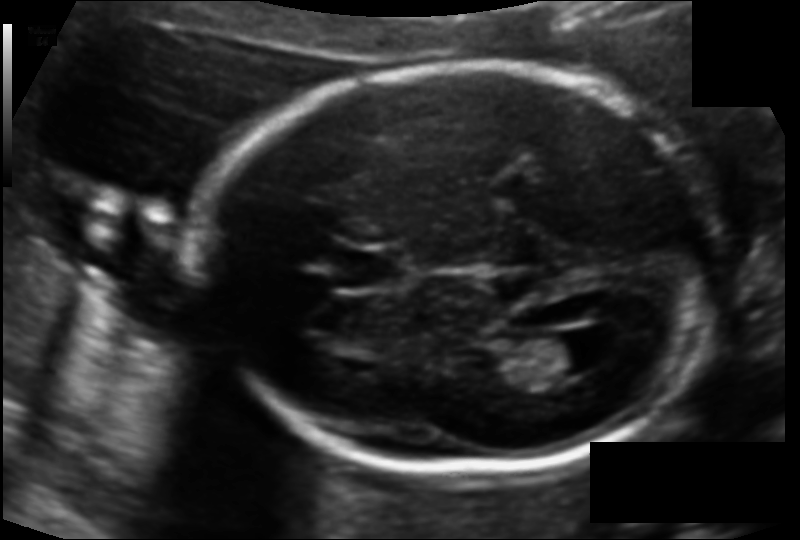
In this fetal head ultrasound, give the bounding box of the cavum septum pellucidum. Image width: 94.2 mm.

[338,251,404,287]